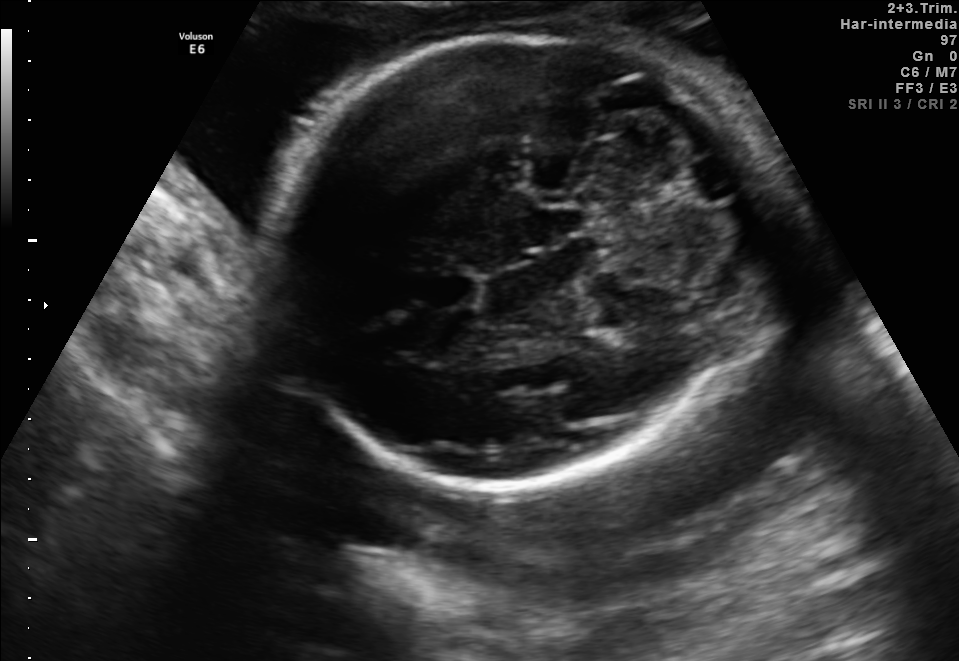
In this fetal brain, trans-cerebellum plane, give the bounding box of the fetal head.

[276,30,757,493]